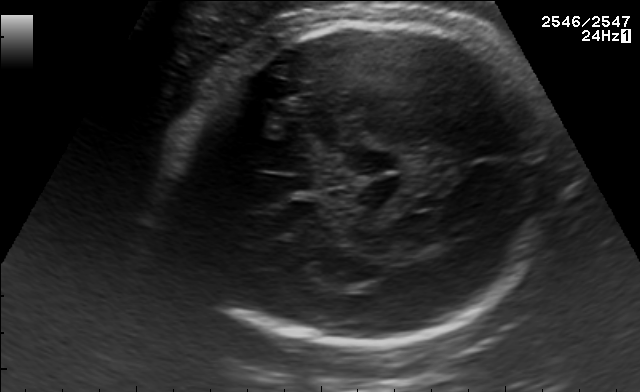
Fetal brain, trans-thalamic plane. Where is the fetal head?

Head bounding box: [178,14,554,346]